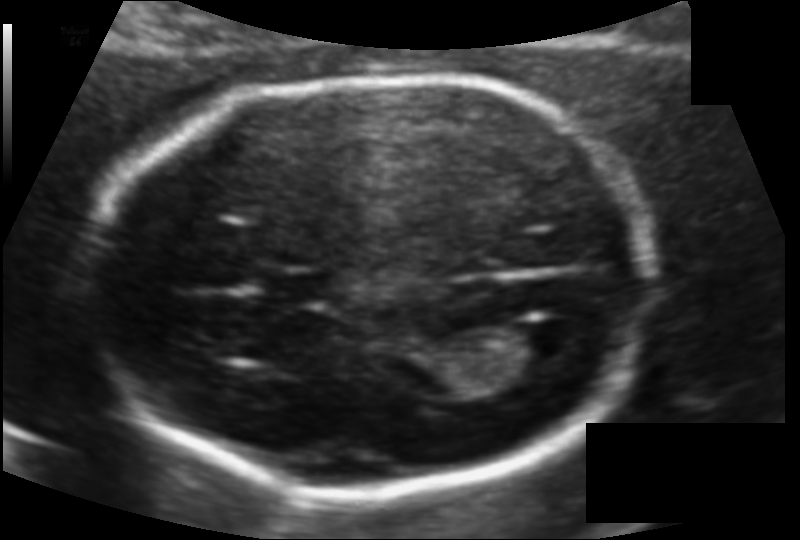
Fetal head ultrasound. Image width: 85.2 mm. Where is the cavum septum pellucidum?

CSP bounding box: [264,271,330,305]